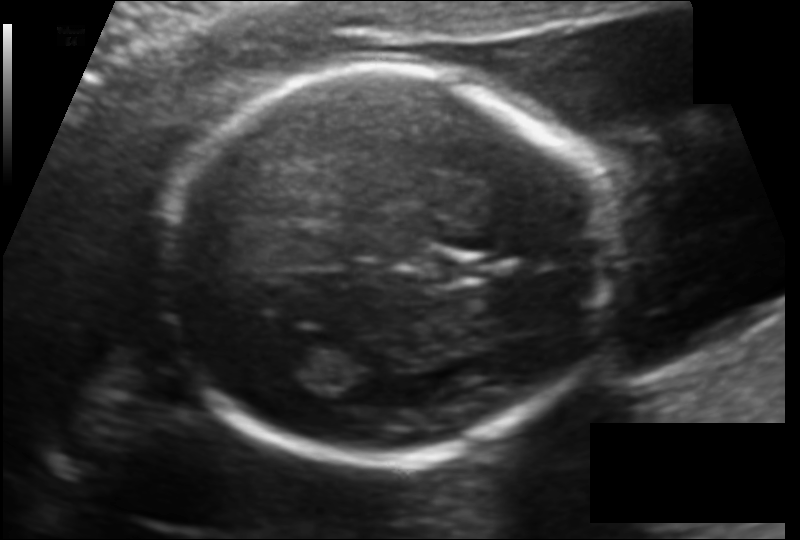
Estimate the fetal head circumference from this 2D ultrasound.

Head circumference: 168.5 mm (image width 98.0 mm).